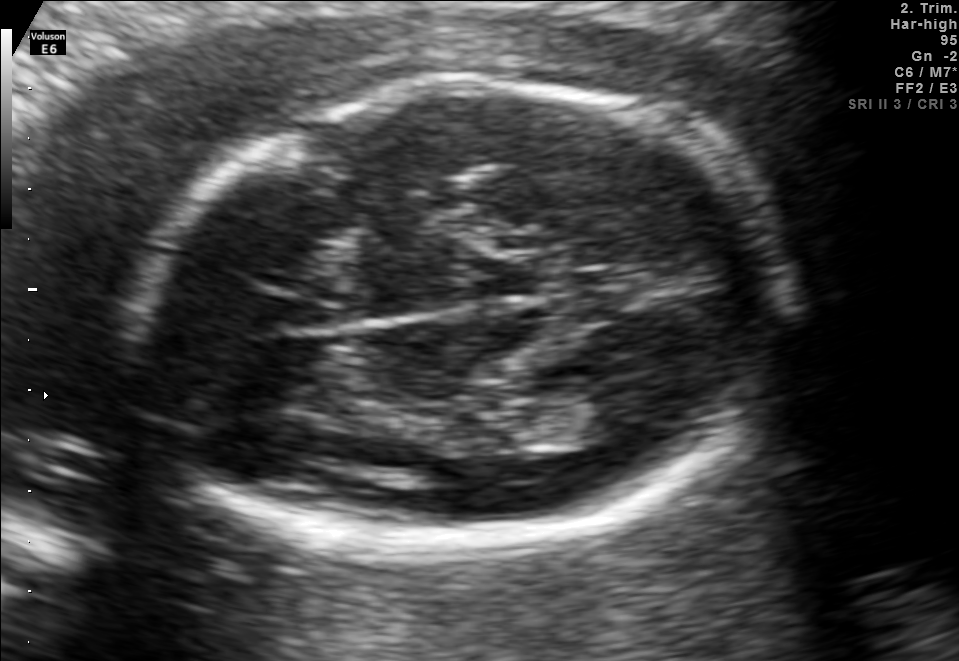
In this fetal brain, trans-thalamic plane, give bounding boxes for the head outline, cavum septum pellucidum (CSP), and lateral ventricle (LV), where visible.

Head: [133,81,790,548]
Lateral ventricle: [551,384,639,448]